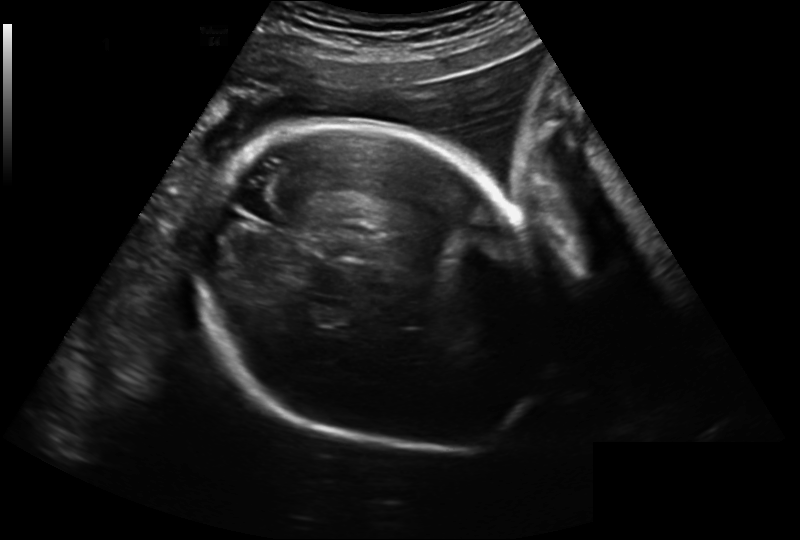
Measure the fetal head circumference shown in this ultrasound image. Image width: 192.8 mm.

Head circumference: 260.9 mm.